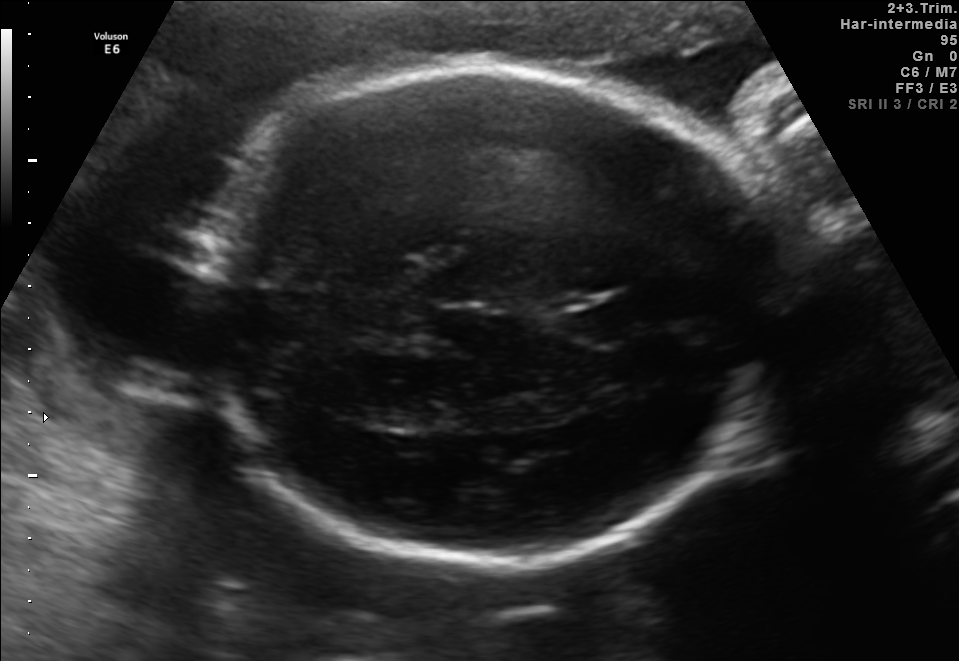
Fetal brain, trans-thalamic plane. Locate the fetal head and, if visible, the cavum septum pellucidum (CSP) and lateral ventricle (LV). Give bounding boxes as [x1,y1,x2,y2].

Head: [191,68,786,561]
CSP: [571,289,650,347]
Lateral ventricle: [344,393,432,431]